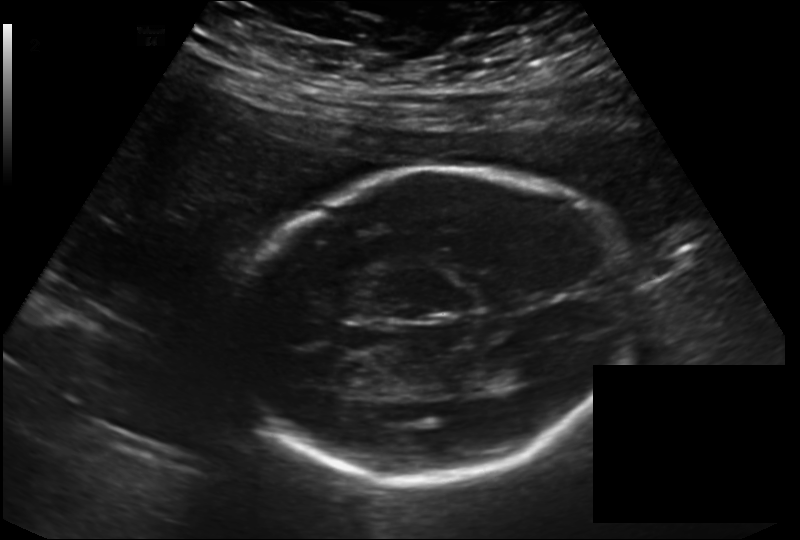
In this fetal head ultrasound, give the bounding box of the fetal head. Image width: 158.6 mm.

[239,167,633,483]